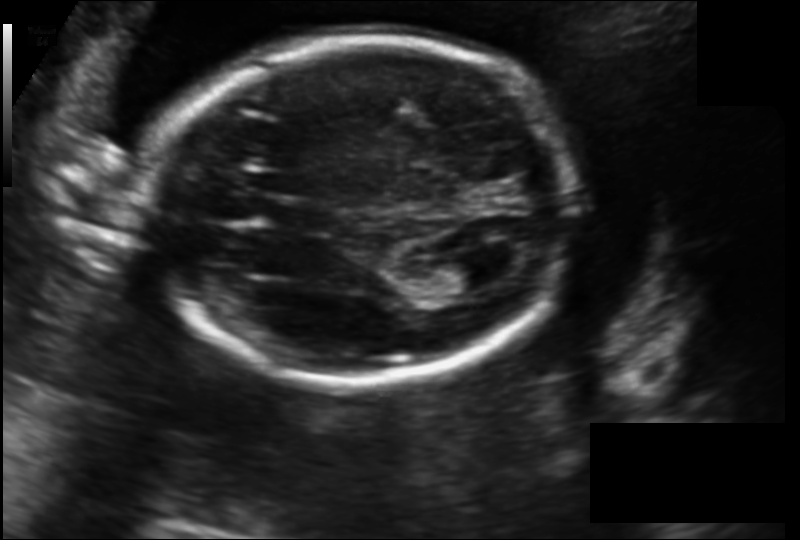
Estimate the fetal head circumference from this 2D ultrasound. Image width: 121.4 mm.

Head circumference: 189.9 mm.